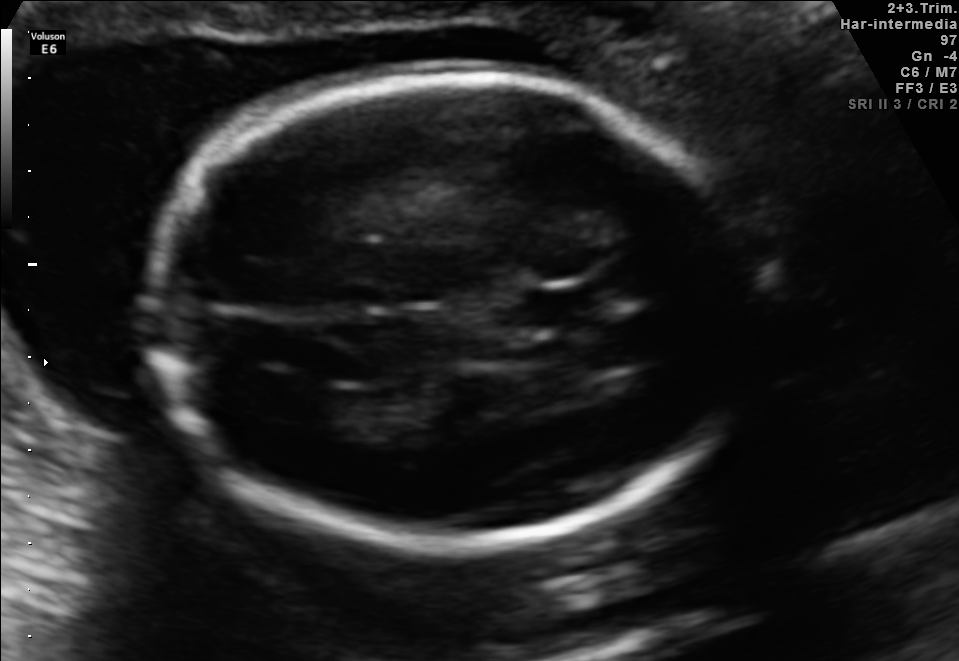
In this fetal brain, trans-ventricular plane, give bounding boxes for the head outline, cavum septum pellucidum (CSP), and lateral ventricle (LV), where visible.

Head: [135,68,776,553]
CSP: [517,291,601,329]
Lateral ventricle: [270,377,345,434]